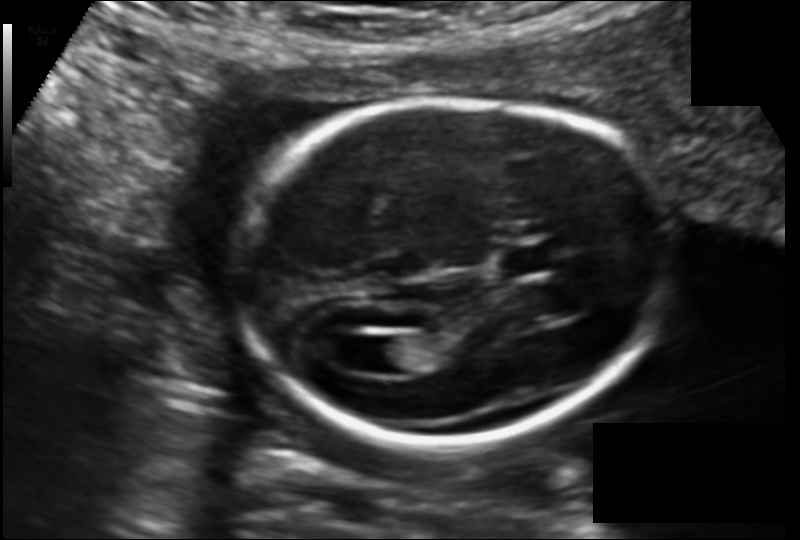
Fetal head ultrasound. Image width: 107.8 mm. Locate the lateral ventricle.

Lateral ventricle: [366,335,420,374]